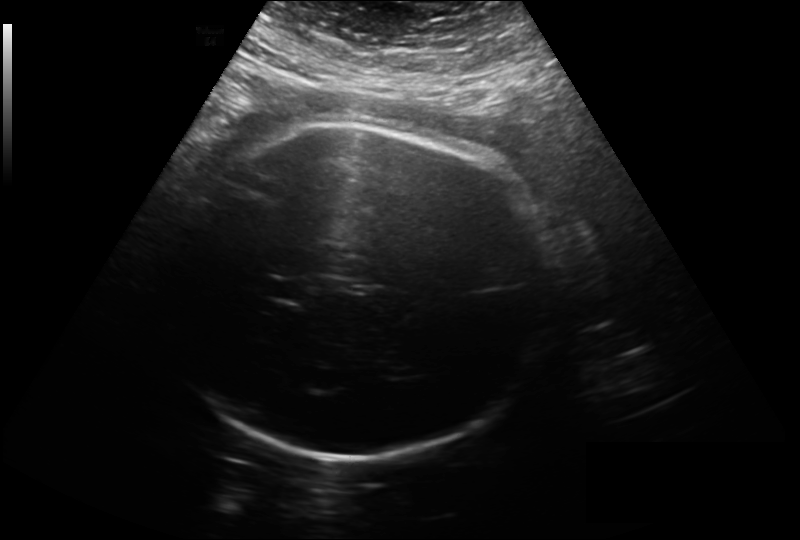
Estimate the fetal head circumference from this 2D ultrasound. Image width: 208.8 mm.

Head circumference: 307.7 mm.